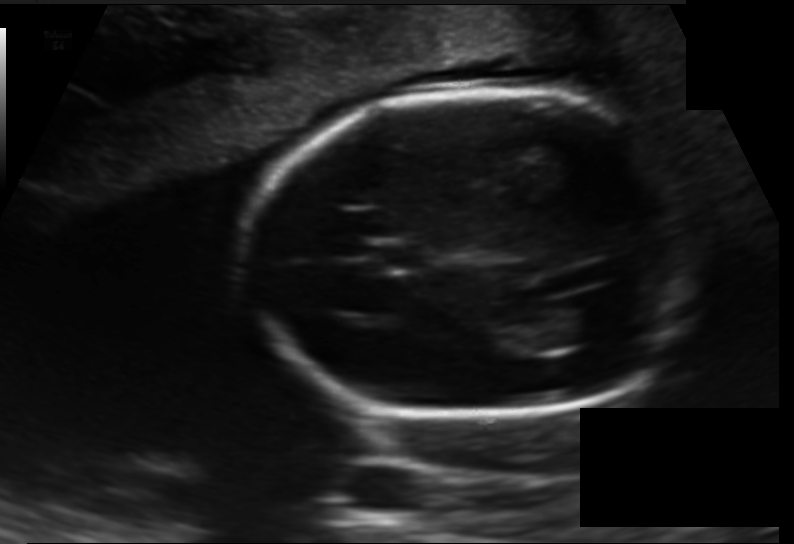
In this fetal head ultrasound, give the bounding box of the fetal head. Image width: 109.8 mm.

[243,90,702,416]